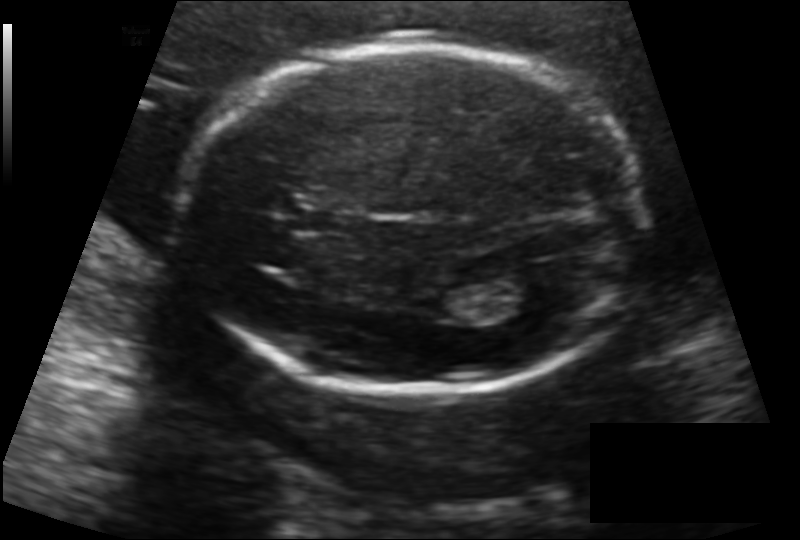
From this fetal ultrasound, estimate the head circumference (image width 113.3 mm).

Head circumference: 186.5 mm.